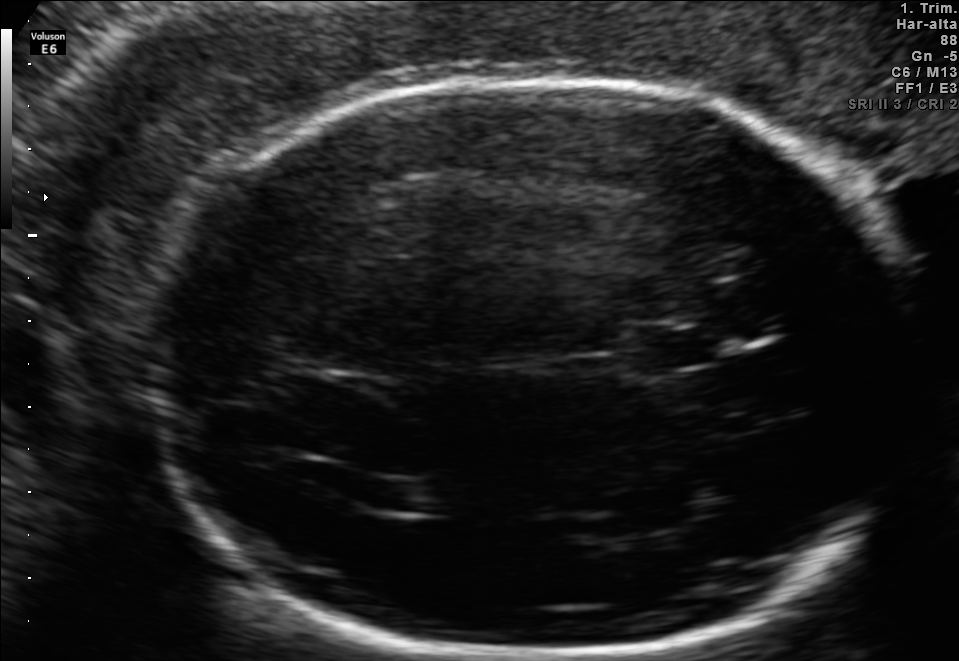
Fetal brain, trans-thalamic plane. Give [x1,y1,x2,y2] bounding boxes for each visible structure among: fetal head, CSP, LV.

Head: [135,83,912,656]
CSP: [633,325,722,373]
Lateral ventricle: [371,480,452,515]